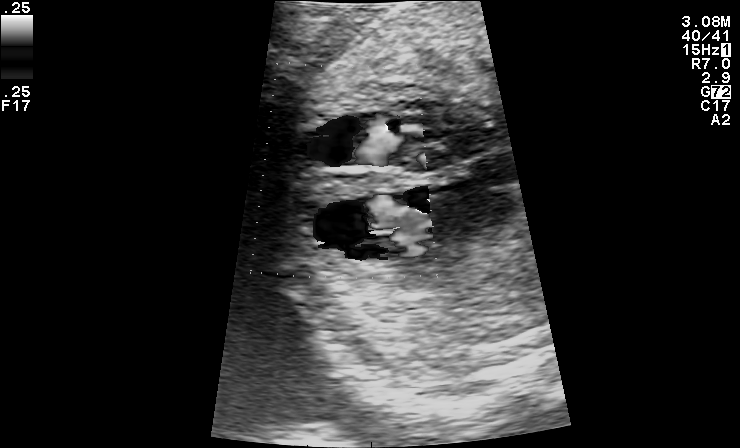
Identify the standard plane in this ultrasound image: fetal abdomen, fetal brain, fetal femur, fetal thorax, maternal cervix, or other. If it's fetal brain and one of the three standard brain planes (trans-thalamic, trans-cerebellum, trans-ventricular), name which.

Other